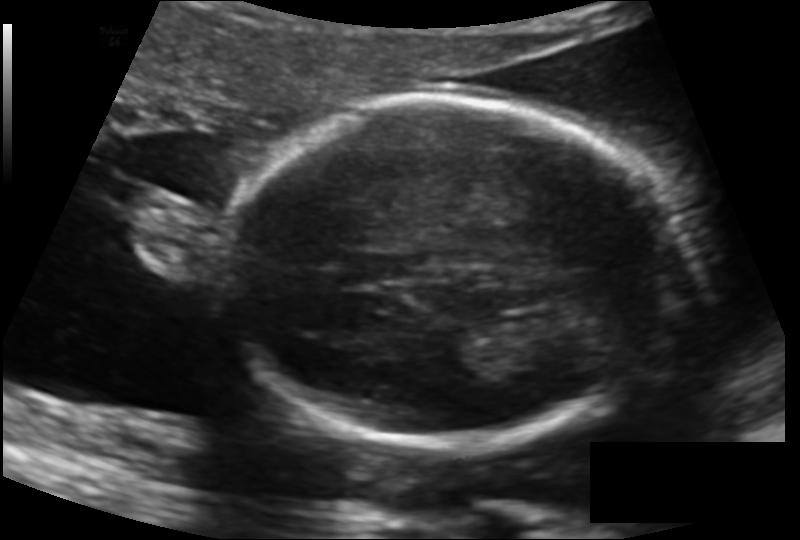
Fetal head ultrasound. Image width: 111.0 mm. Where is the fetal head?

Head bounding box: [228,95,679,449]